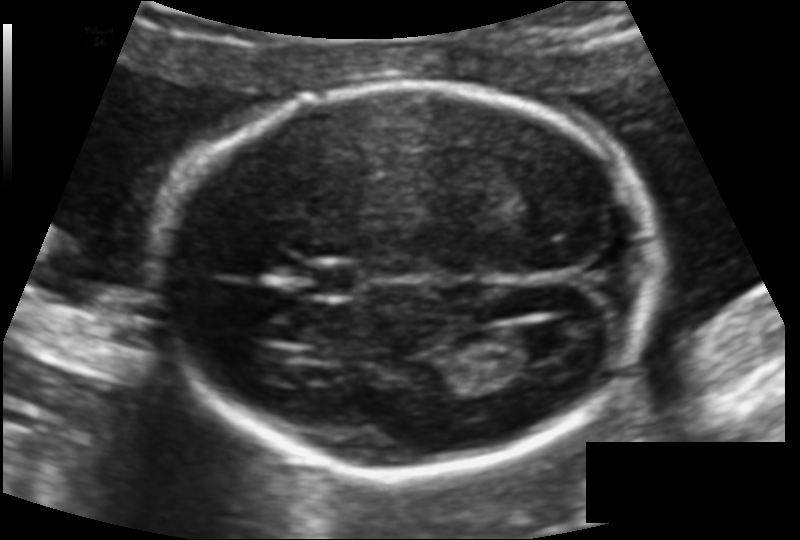
Measure the fetal head circumference shown in this ultrasound image. Image width: 93.9 mm.

Head circumference: 169.6 mm.